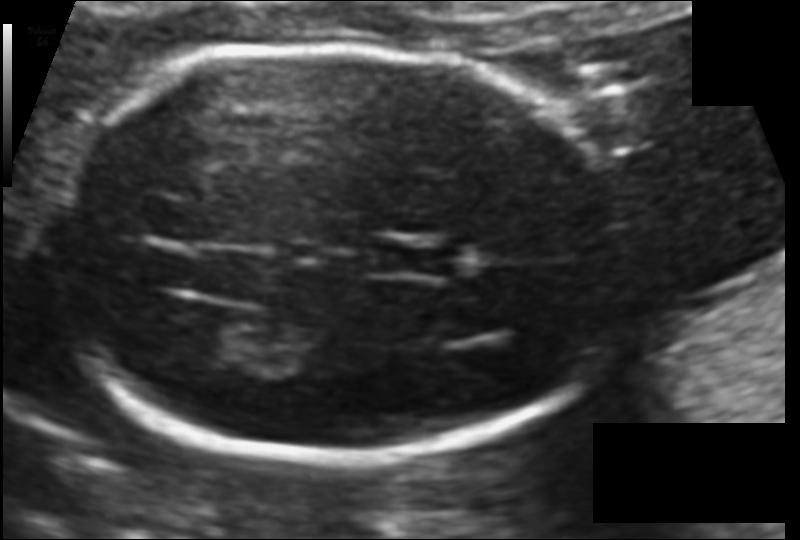
Estimate the fetal head circumference from this 2D ultrasound.

Head circumference: 160.4 mm (image width 78.8 mm).